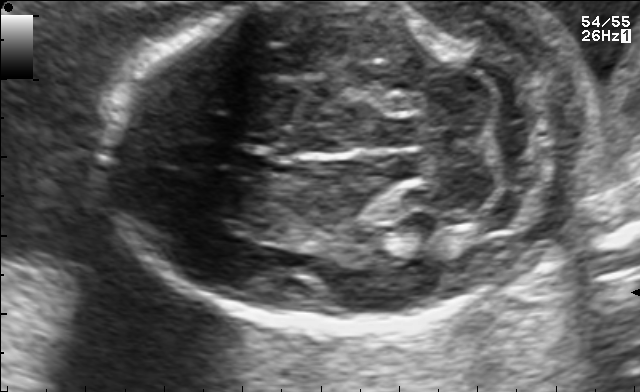
Which standard ultrasound plane is shown: fetal abdomen, fetal brain, fetal femur, fetal thorax, maternal cervix, or other? If it's fetal brain and one of the three standard brain planes (trans-thalamic, trans-cerebellum, trans-ventricular), name which.

Fetal brain (trans-cerebellum plane)